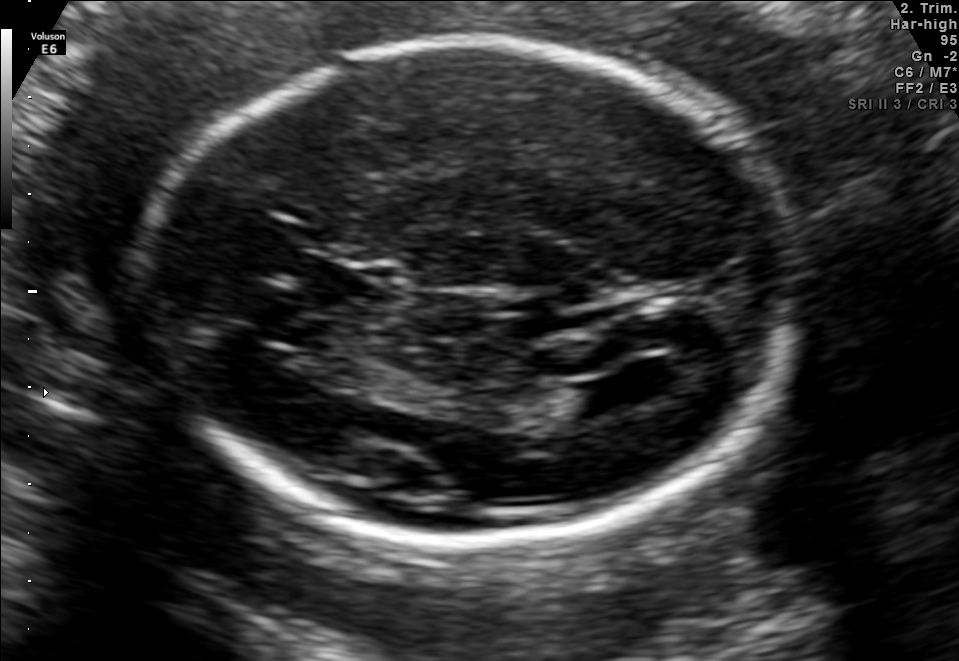
Fetal brain, trans-ventricular plane. Locate the cavum septum pellucidum.

CSP: [299,260,410,322]